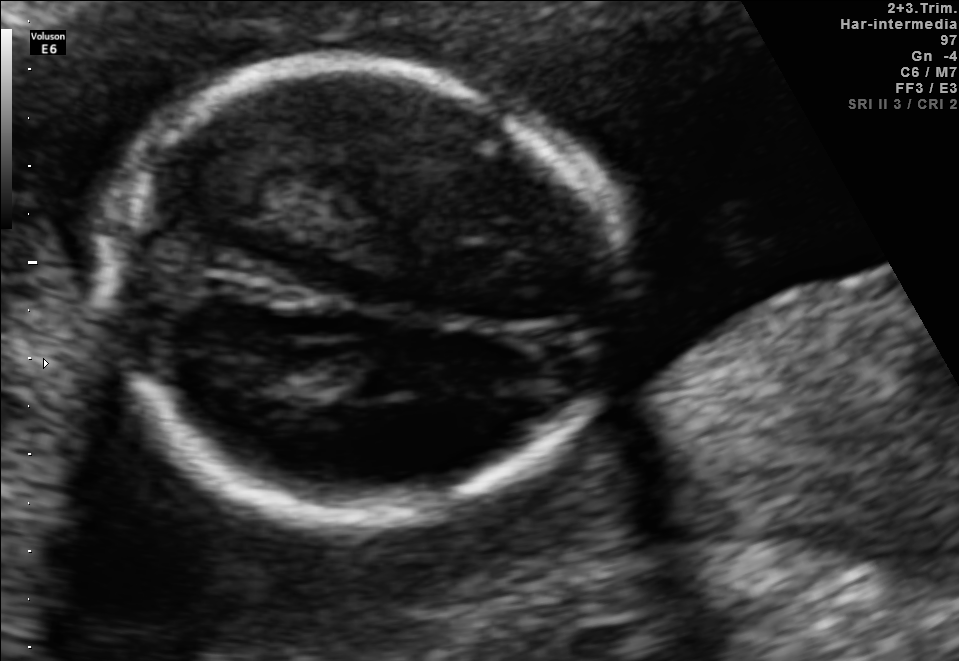
Fetal brain, trans-thalamic plane. Locate the fetal head and, if visible, the cavum septum pellucidum (CSP) and lateral ventricle (LV). Give bounding boxes as [x1,y1,x2,y2].

Head: [99,66,624,527]